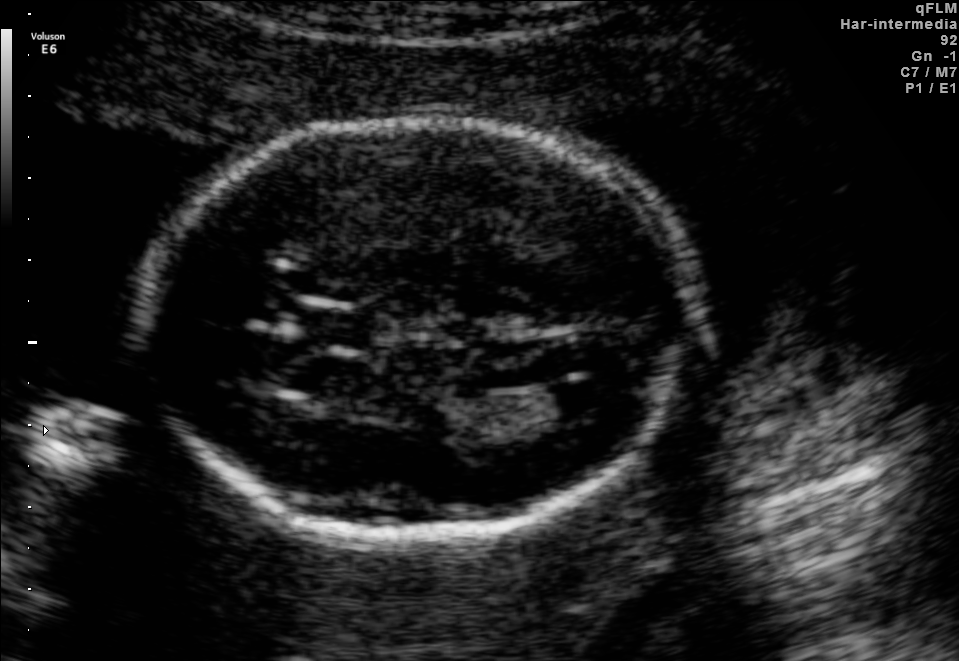
Identify the standard plane in this ultrasound image: fetal abdomen, fetal brain, fetal femur, fetal thorax, maternal cervix, or other. If it's fetal brain and one of the three standard brain planes (trans-thalamic, trans-cerebellum, trans-ventricular), name which.

Fetal brain (trans-ventricular plane)